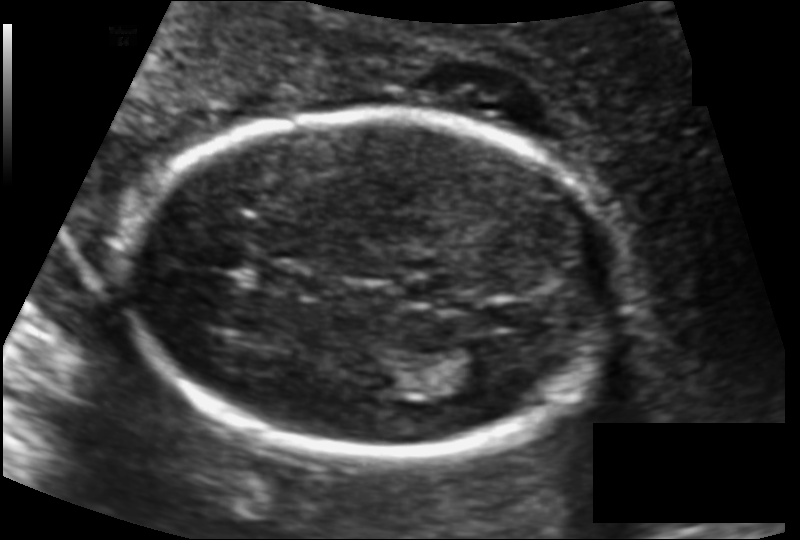
In this fetal head ultrasound, give the bounding box of the fetal head. Image width: 93.7 mm.

[130,110,613,456]